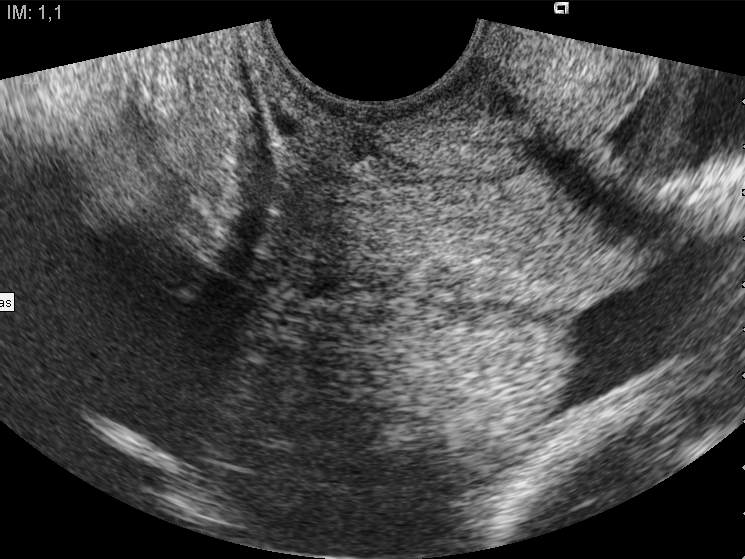
Which standard ultrasound plane is shown: fetal abdomen, fetal brain, fetal femur, fetal thorax, maternal cervix, or other? If it's fetal brain and one of the three standard brain planes (trans-thalamic, trans-cerebellum, trans-ventricular), name which.

Maternal cervix